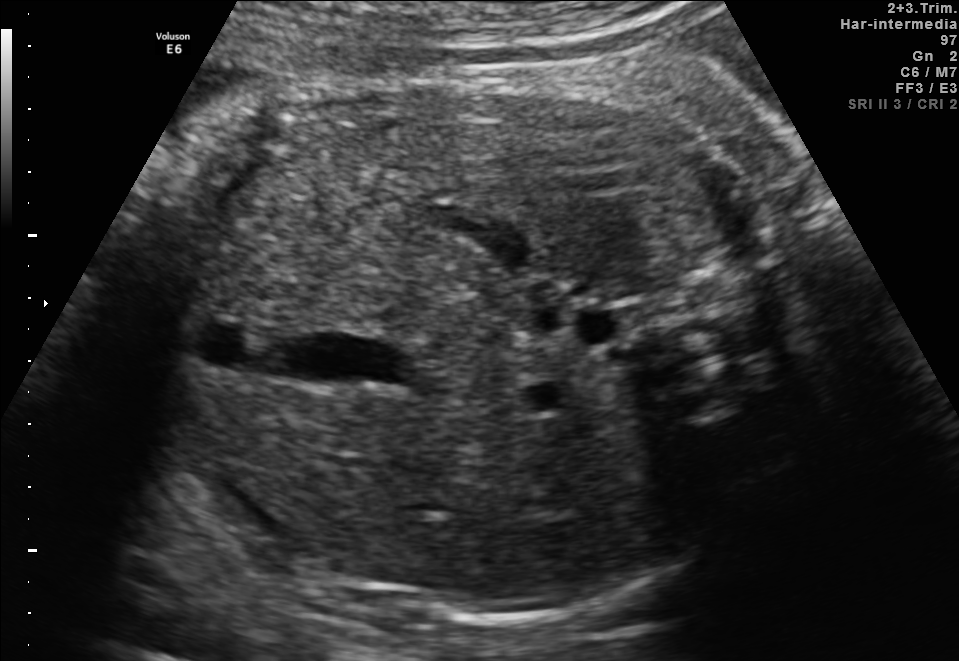
Classify this ultrasound image as one of these — fetal abdomen, fetal brain, fetal femur, fetal thorax, maternal cervix, or other. If it's fetal brain and one of the three standard brain planes (trans-thalamic, trans-cerebellum, trans-ventricular), name which.

Fetal abdomen